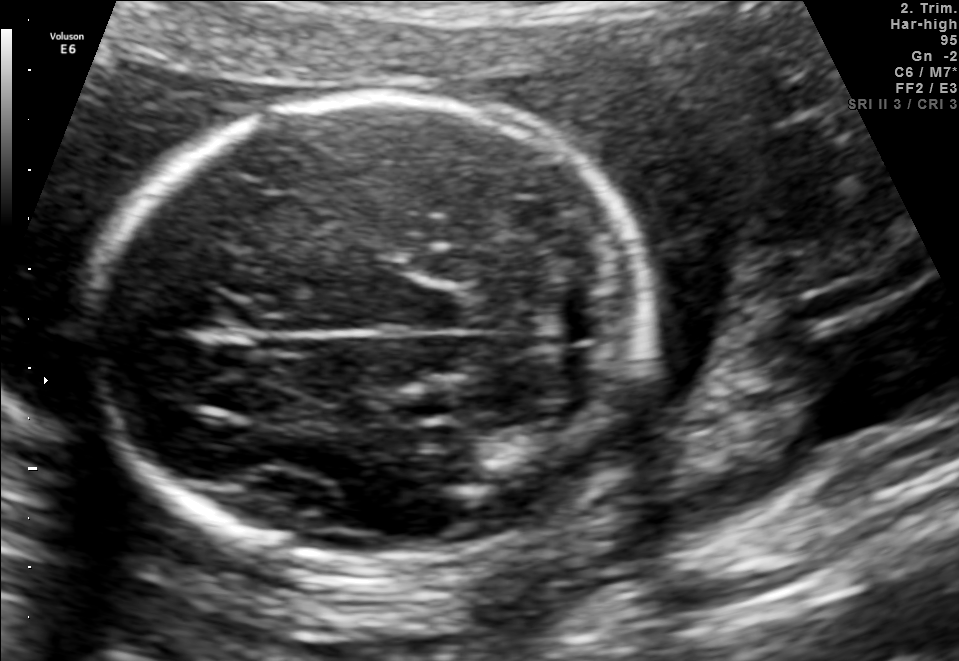
In this fetal brain, trans-cerebellum plane, give bounding boxes for the head outline, cavum septum pellucidum (CSP), and lateral ventricle (LV), where visible.

Head: [98,89,647,566]